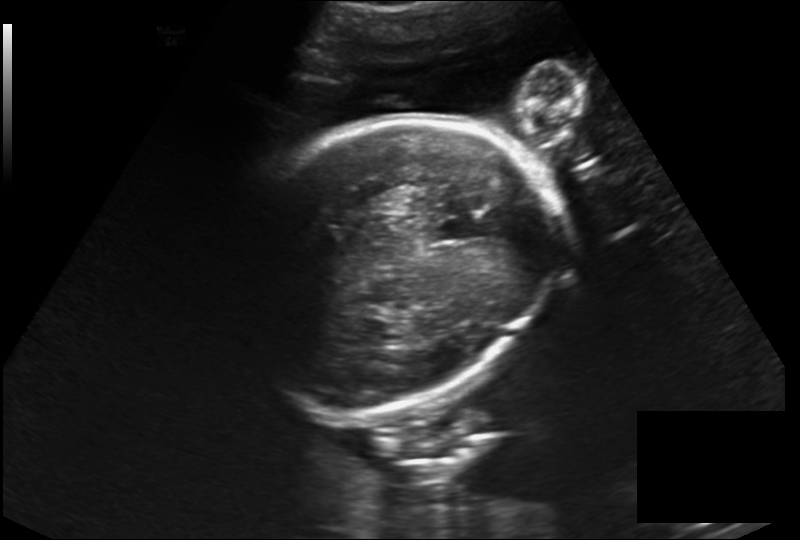
In this fetal head ultrasound, give the bounding box of the fetal head. Image width: 184.3 mm.

[228,118,549,413]